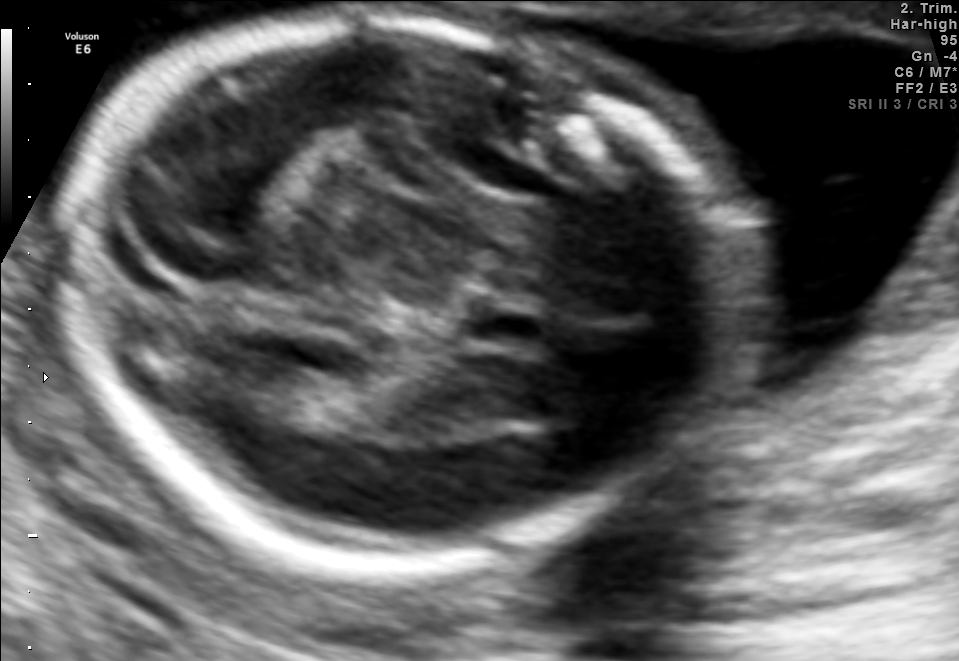
Fetal brain, trans-thalamic plane. Locate the fetal head and, if visible, the cavum septum pellucidum (CSP) and lateral ventricle (LV). Give bounding boxes as [x1,y1,x2,y2].

Head: [65,17,710,570]
CSP: [465,295,548,355]